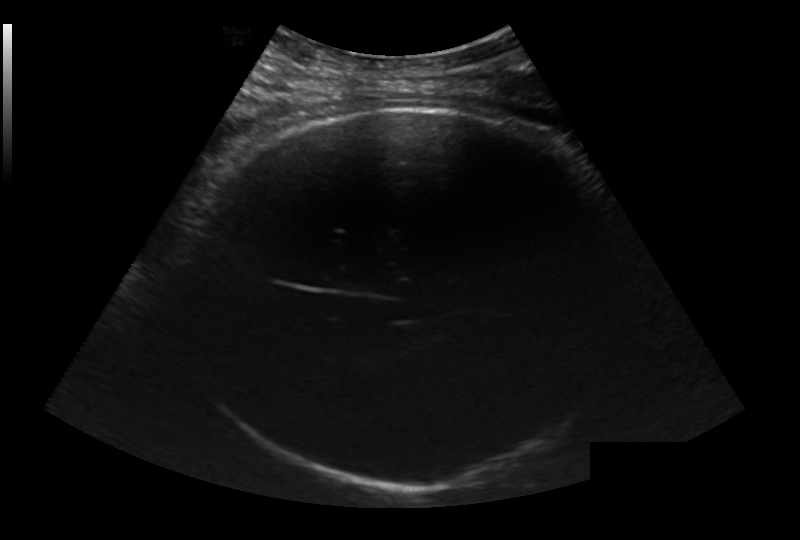
What is the fetal head circumference? Image width is 188.6 mm.

321.8 mm